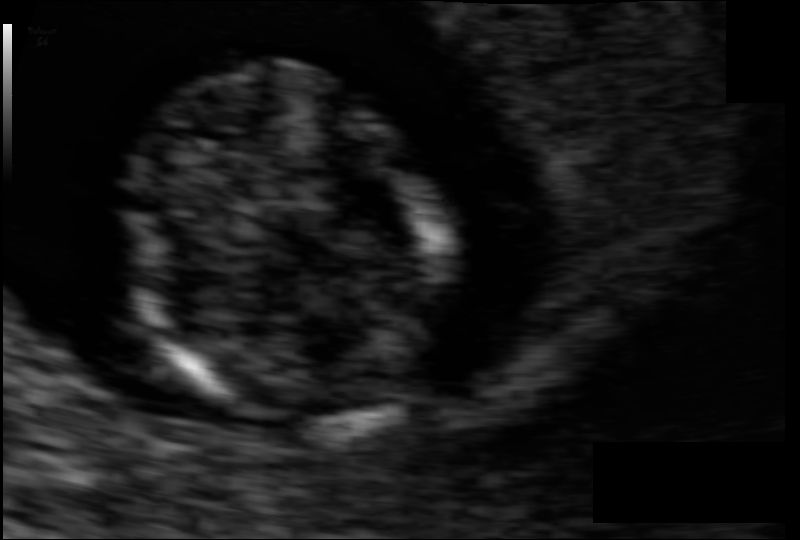
Measure the fetal head circumference shown in this ultrasound image. Image width: 51.3 mm.

Head circumference: 72.0 mm.